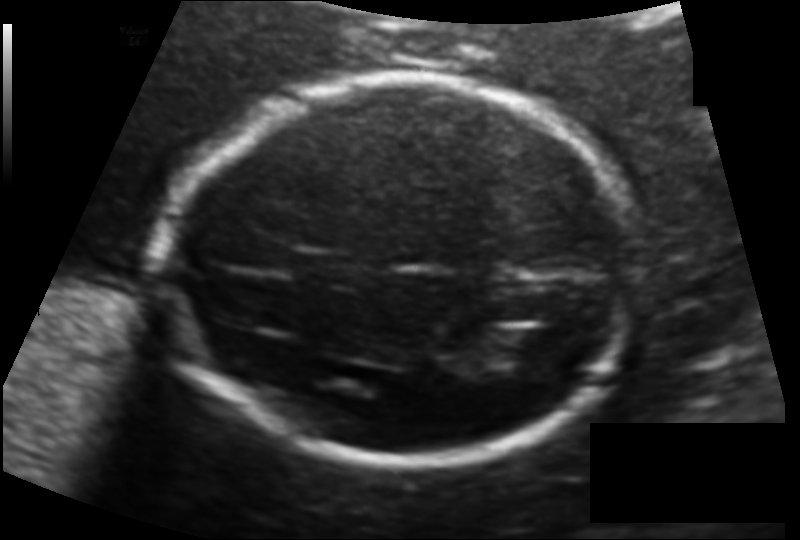
In this fetal head ultrasound, give the bounding box of the lateral ventricle. Image width: 98.0 mm.

[502,330,556,362]